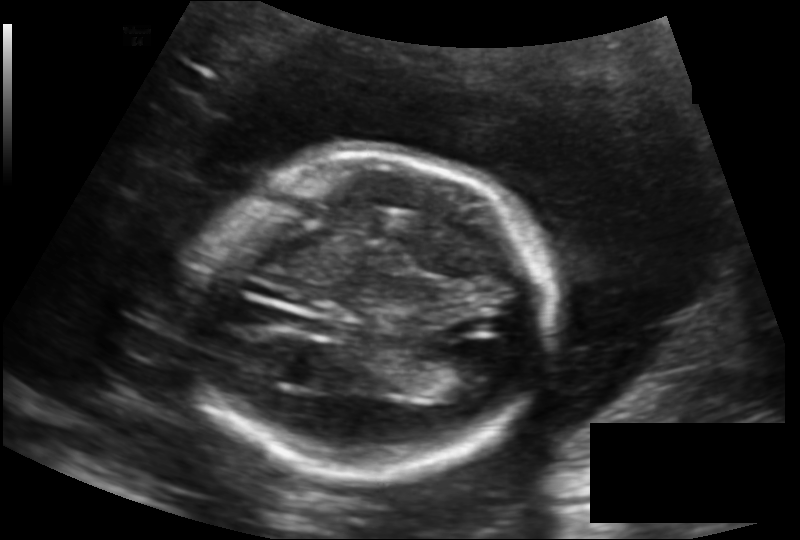
In this fetal head ultrasound, give bounding boxes for the head outline, cavum septum pellucidum (CSP), and lateral ventricle (LV), where visible. Image width: 122.9 mm.

Head: [189,154,550,471]